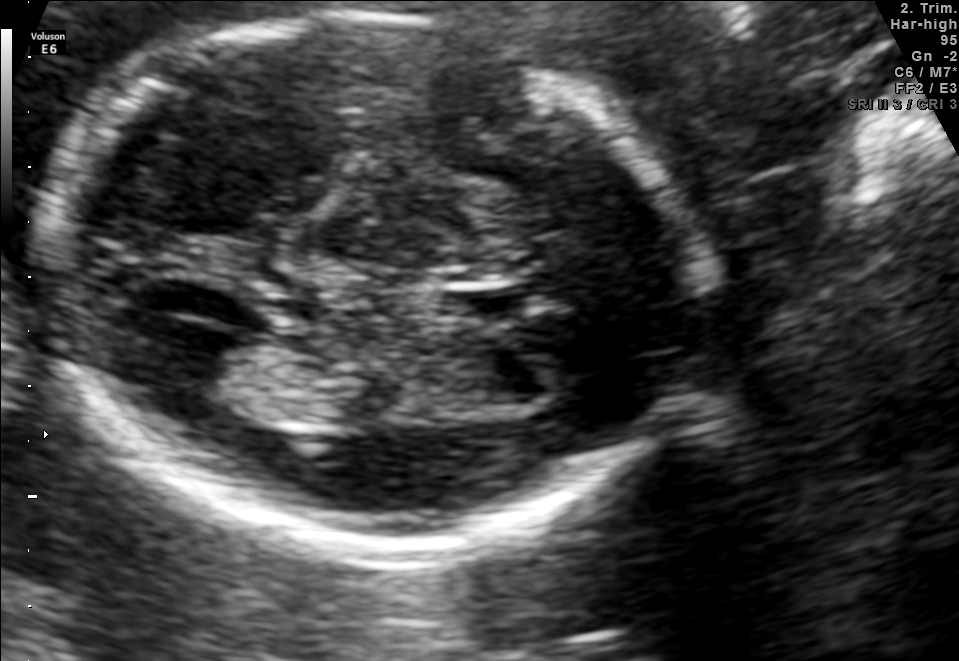
In this fetal brain, trans-thalamic plane, give the bounding box of the fetal head.

[38,17,703,550]